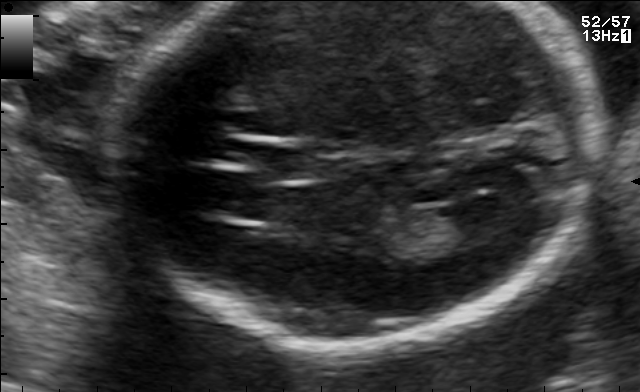
Fetal brain, trans-ventricular plane. Locate the cavum septum pellucidum.

CSP: [246,144,350,180]